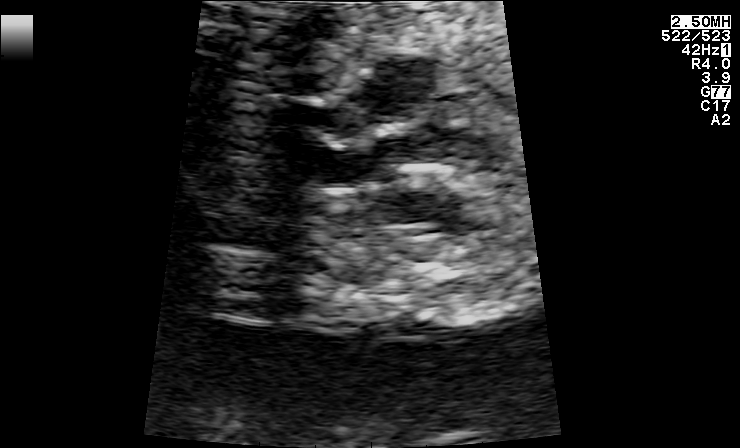
Which standard ultrasound plane is shown: fetal abdomen, fetal brain, fetal femur, fetal thorax, maternal cervix, or other? If it's fetal brain and one of the three standard brain planes (trans-thalamic, trans-cerebellum, trans-ventricular), name which.

Other